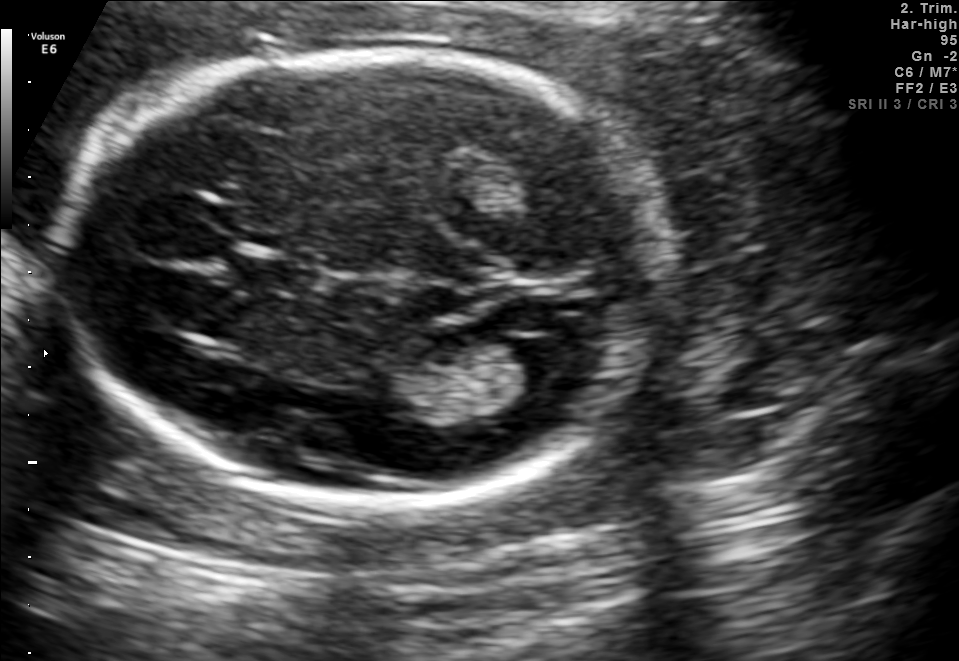
Fetal brain, trans-ventricular plane. Give [x1,y1,x2,y2] bounding boxes for each visible structure among: fetal head, CSP, LV.

Head: [54,47,677,506]
CSP: [225,248,325,299]
Lateral ventricle: [508,336,585,383]